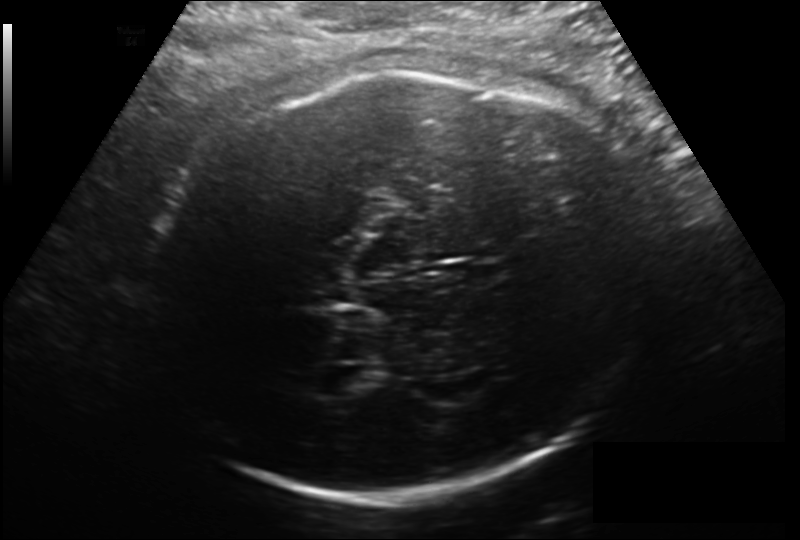
Fetal head ultrasound. Image width: 164.8 mm. Give [x1,y1,x2,y2] bounding boxes for each visible structure among: fetal head, CSP, LV.

Head: [140,73,642,505]
Lateral ventricle: [320,366,373,395]